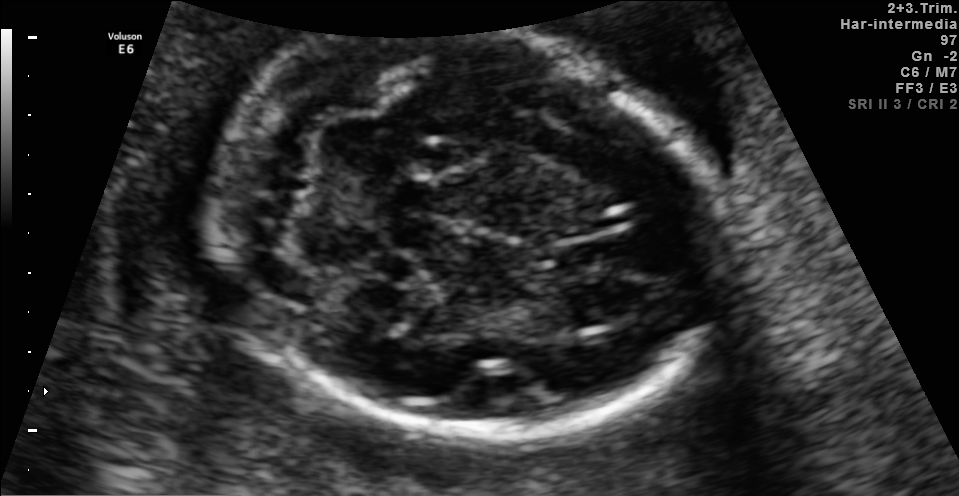
Which standard ultrasound plane is shown: fetal abdomen, fetal brain, fetal femur, fetal thorax, maternal cervix, or other? If it's fetal brain and one of the three standard brain planes (trans-thalamic, trans-cerebellum, trans-ventricular), name which.

Fetal brain (trans-cerebellum plane)